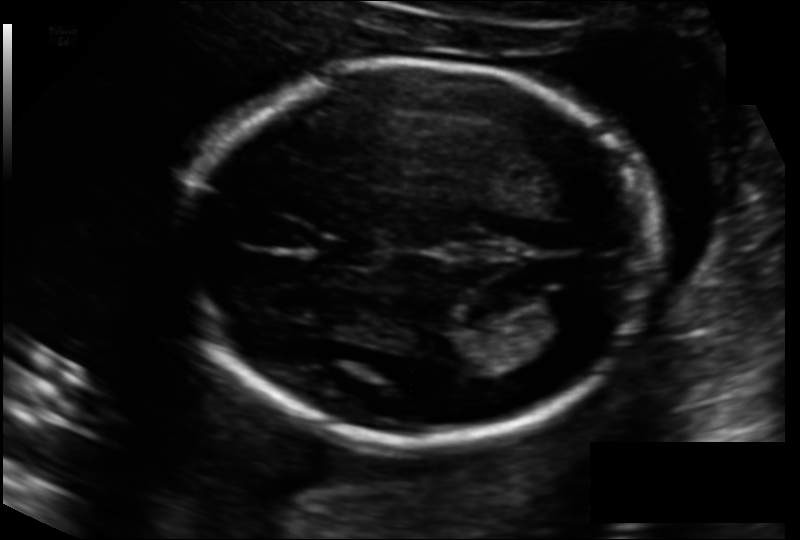
In this fetal head ultrasound, give the bounding box of the lateral ventricle. Image width: 106.6 mm.

[523,283,595,341]